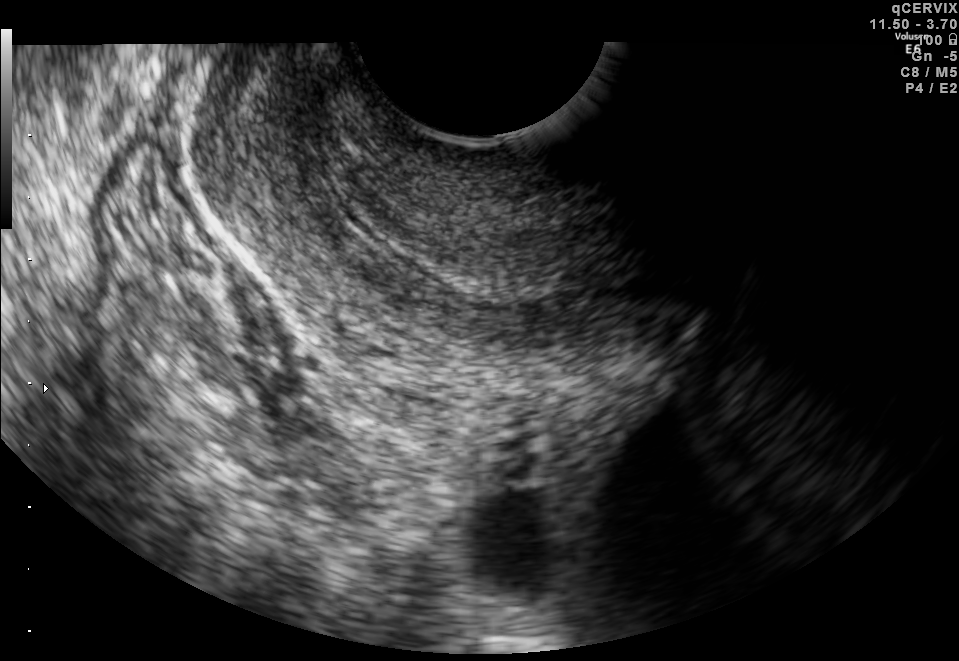
Identify the standard plane in this ultrasound image: fetal abdomen, fetal brain, fetal femur, fetal thorax, maternal cervix, or other. If it's fetal brain and one of the three standard brain planes (trans-thalamic, trans-cerebellum, trans-ventricular), name which.

Maternal cervix